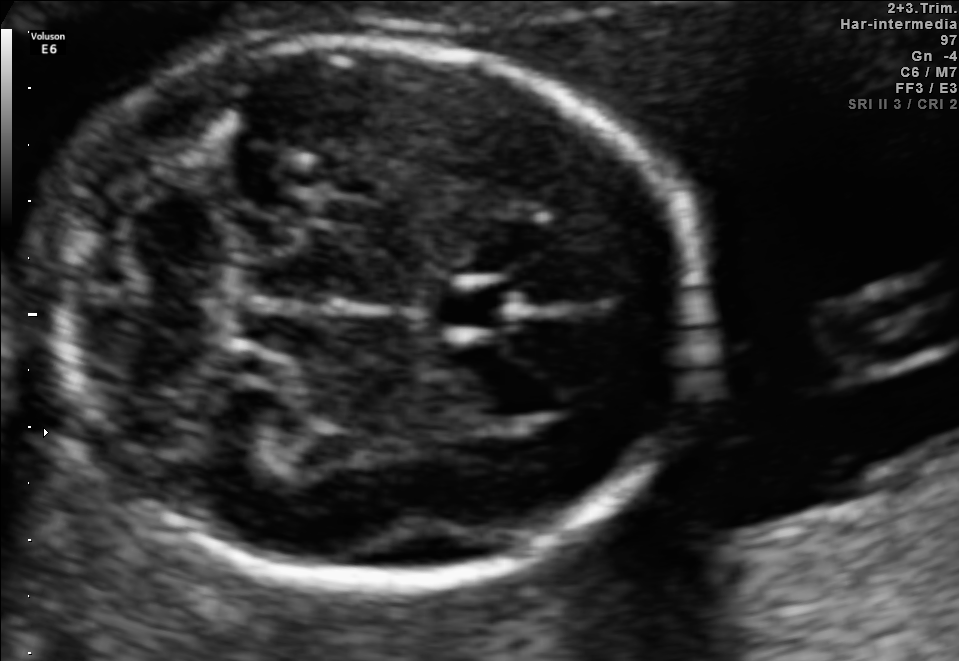
Fetal brain, trans-cerebellum plane. Give [x1,y1,x2,y2] bounding boxes for each visible structure among: fetal head, CSP, LV.

Head: [38,39,701,588]
CSP: [437,282,515,333]